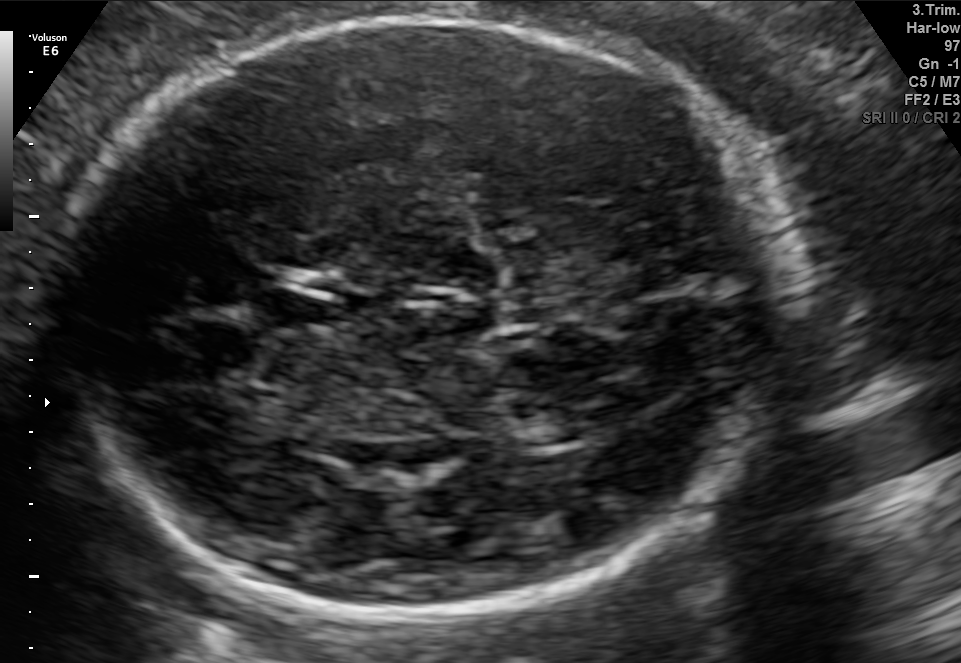
Fetal brain, trans-thalamic plane. Locate the fetal head and, if visible, the cavum septum pellucidum (CSP) and lateral ventricle (LV). Give bounding boxes as [x1,y1,x2,y2].

Head: [43,11,798,620]
CSP: [251,283,335,336]